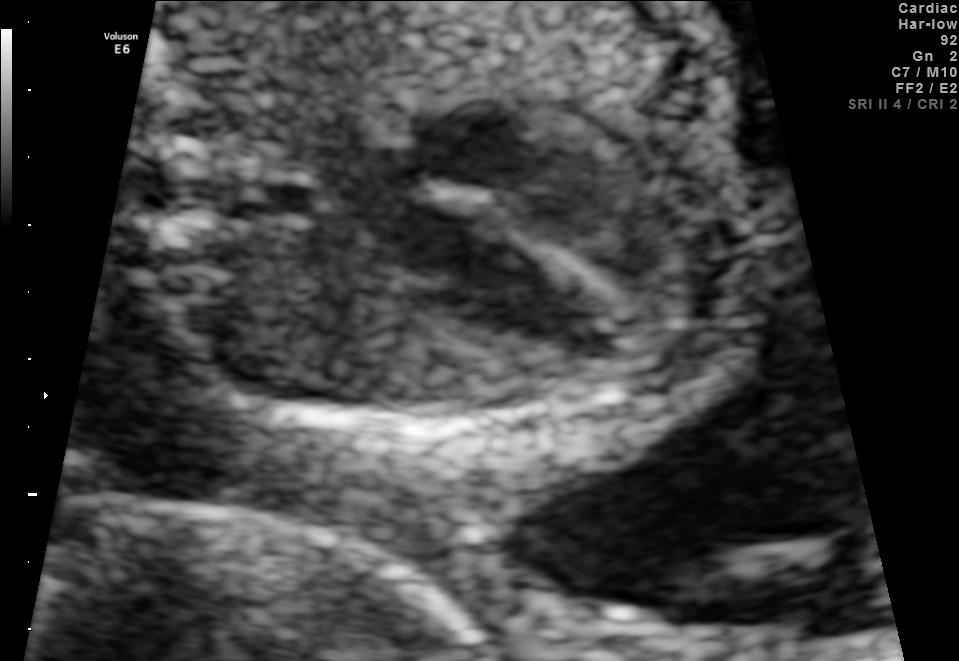
Classify this ultrasound image as one of these — fetal abdomen, fetal brain, fetal femur, fetal thorax, maternal cervix, or other. If it's fetal brain and one of the three standard brain planes (trans-thalamic, trans-cerebellum, trans-ventricular), name which.

Fetal thorax